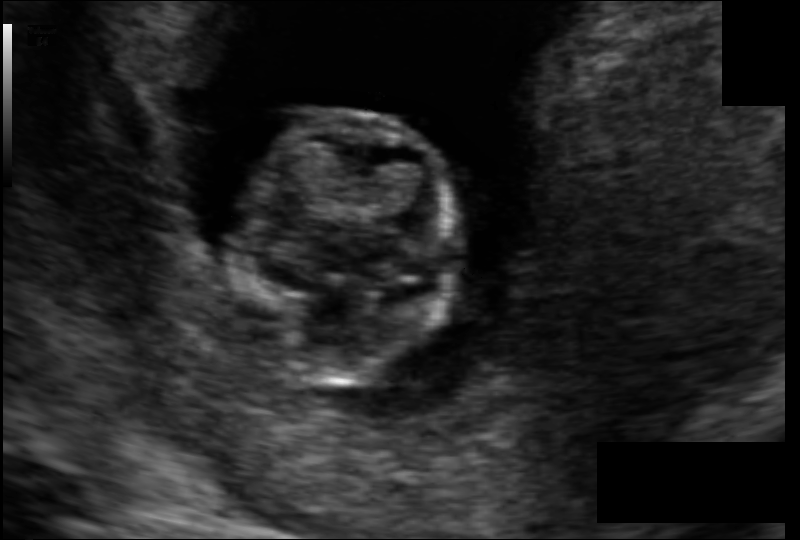
What is the fetal head circumference? Image width is 72.7 mm.

73.1 mm